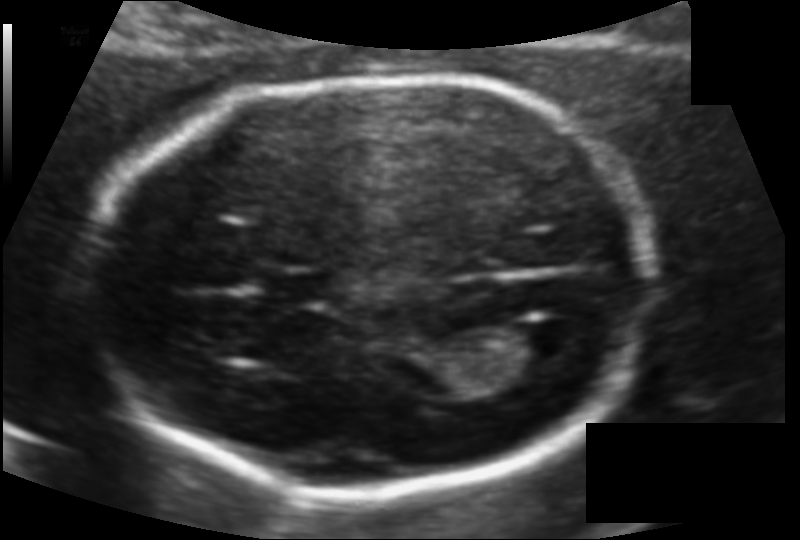
Fetal head ultrasound. Image width: 85.2 mm. Locate the fetal head and, if visible, the cavum septum pellucidum (CSP) and lateral ventricle (LV). Give bounding boxes as [x1,y1,x2,y2].

Head: [92,77,645,489]
CSP: [264,271,330,305]
Lateral ventricle: [514,313,584,370]